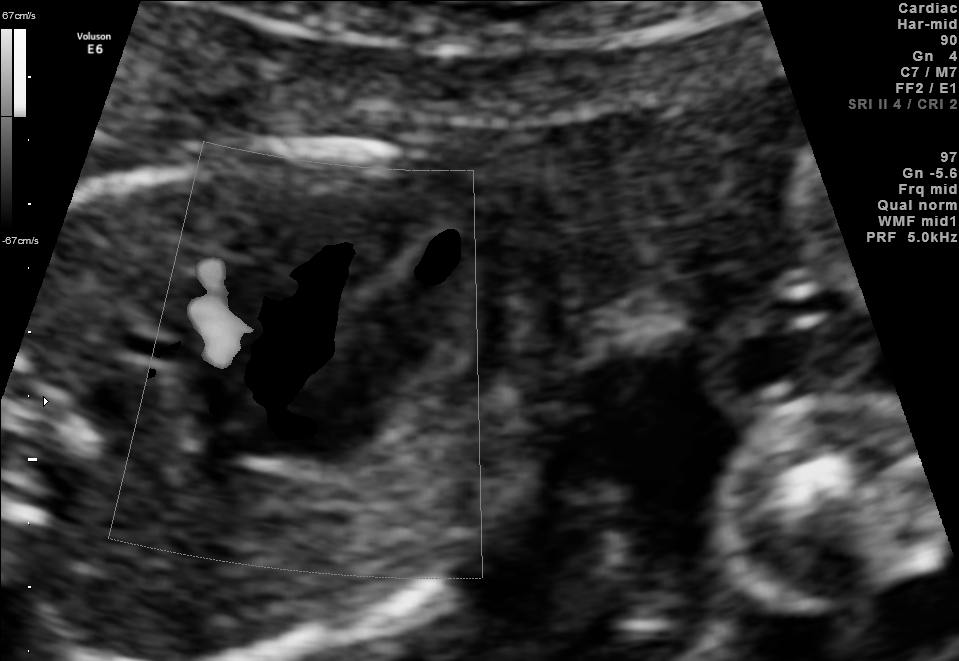
Identify the standard plane in this ultrasound image: fetal abdomen, fetal brain, fetal femur, fetal thorax, maternal cervix, or other. If it's fetal brain and one of the three standard brain planes (trans-thalamic, trans-cerebellum, trans-ventricular), name which.

Other